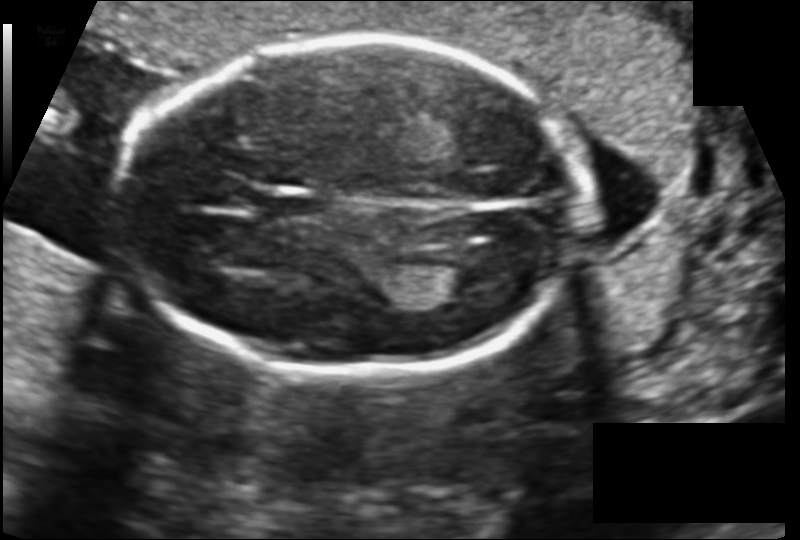
Fetal head ultrasound. Image width: 102.7 mm. Give [x1,y1,x2,y2] bounding boxes for each visible structure among: fetal head, CSP, LV.

Head: [123,38,584,378]
CSP: [263,193,326,224]
Lateral ventricle: [419,265,483,299]